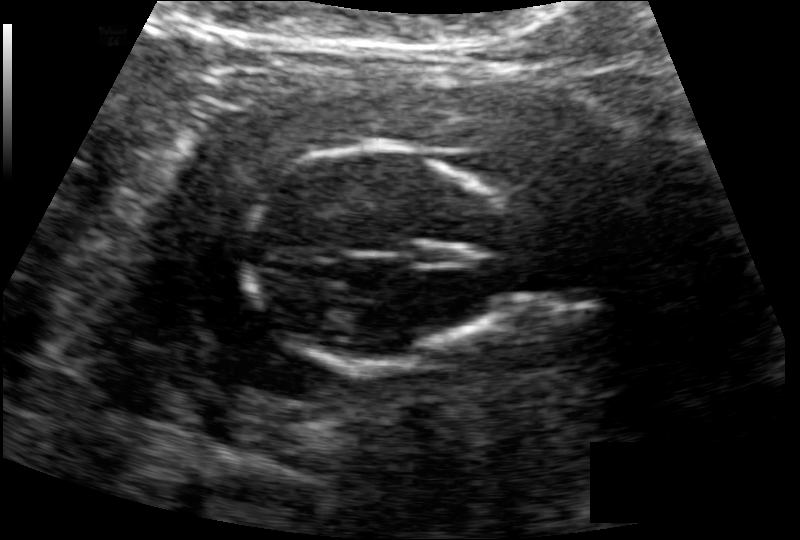
From this fetal ultrasound, estimate the head circumference (image width 100.6 mm).

Head circumference: 100.5 mm.